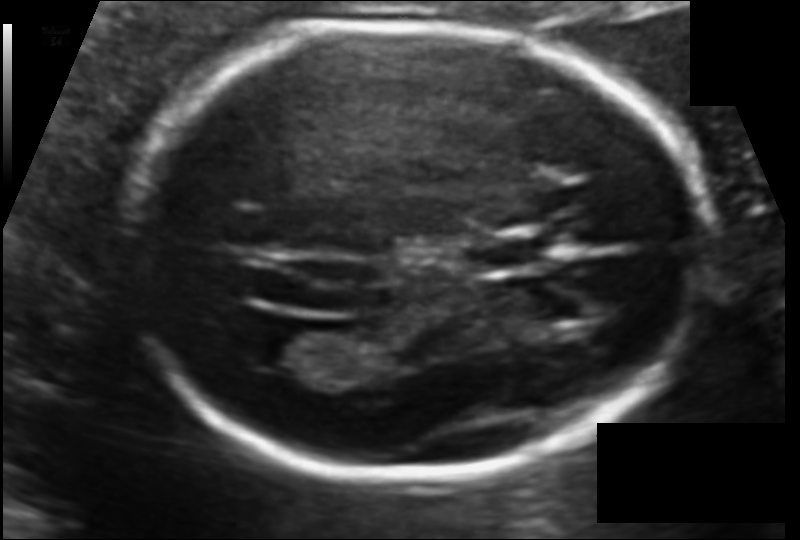
What is the fetal head circumference? Image width is 85.6 mm.

180.2 mm